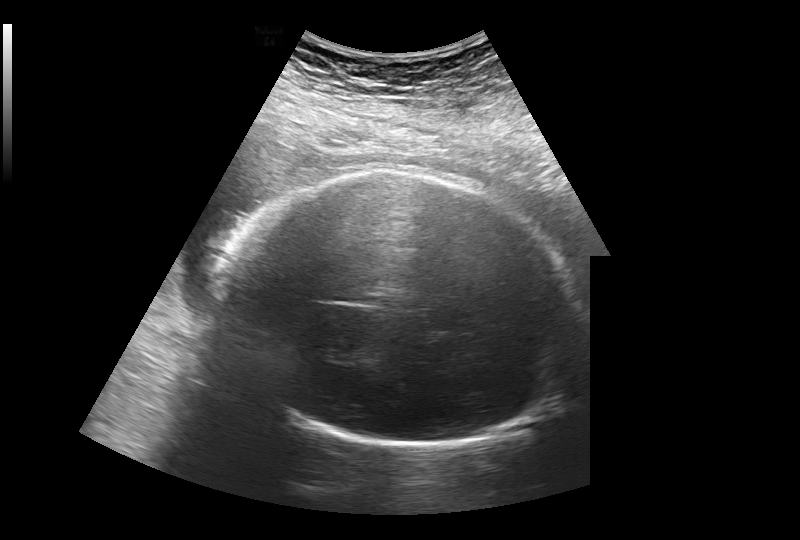
Fetal head ultrasound. Image width: 246.2 mm. Where is the fetal head?

Head bounding box: [221,172,577,447]